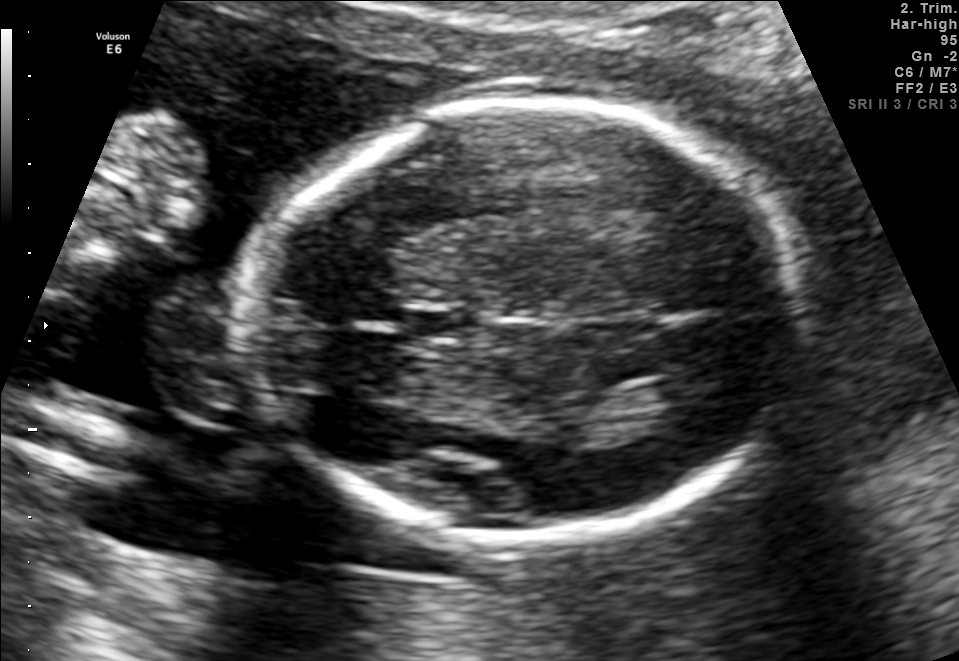
Fetal brain, trans-thalamic plane. Where is the lateral ventricle?

Lateral ventricle bounding box: [625,370,694,413]